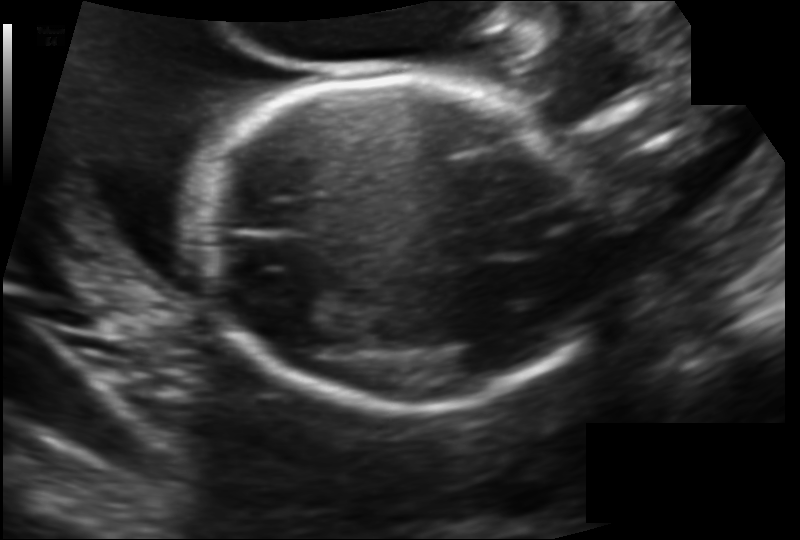
Fetal head ultrasound. Image width: 110.4 mm. Where is the fetal head?

Head bounding box: [198,78,604,412]